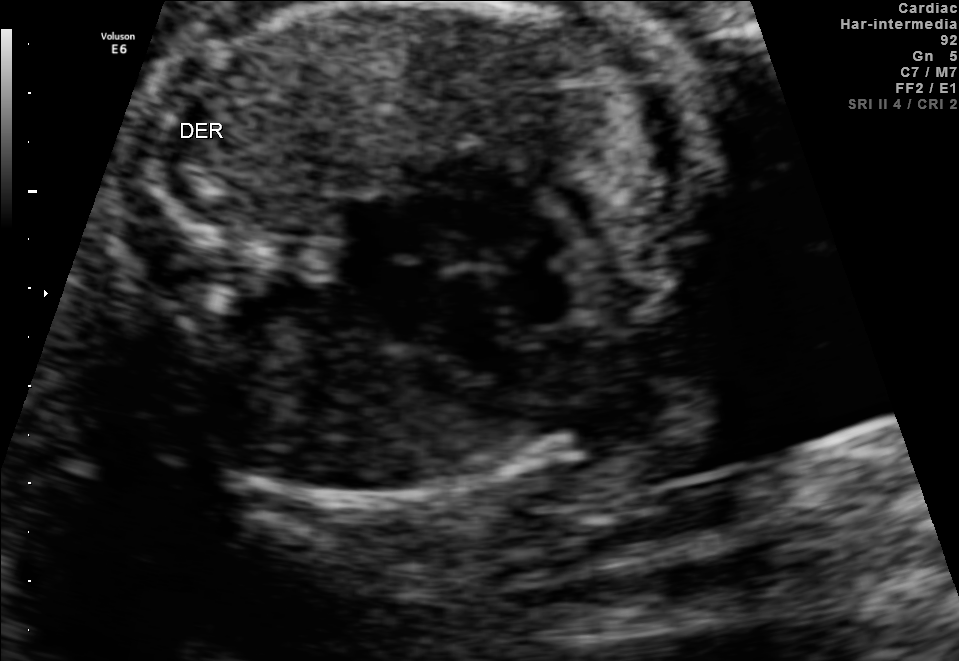
Which standard ultrasound plane is shown: fetal abdomen, fetal brain, fetal femur, fetal thorax, maternal cervix, or other? If it's fetal brain and one of the three standard brain planes (trans-thalamic, trans-cerebellum, trans-ventricular), name which.

Fetal thorax